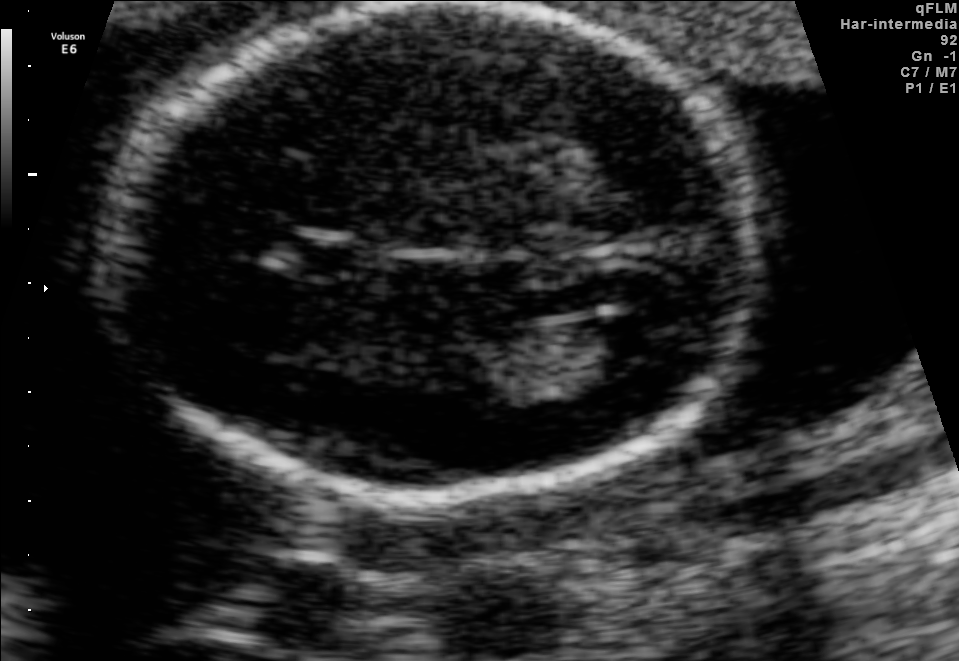
Fetal brain, trans-ventricular plane. Where is the lateral ventricle?

Lateral ventricle bounding box: [577,301,677,376]